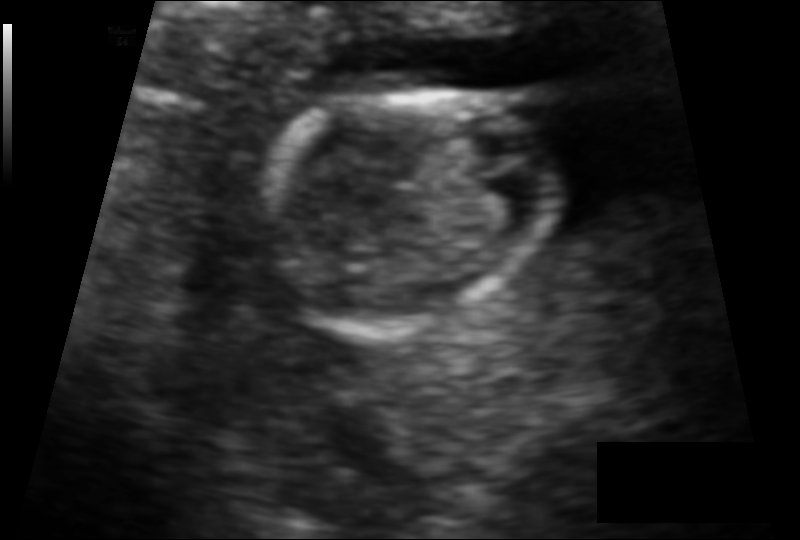
In this fetal head ultrasound, give the bounding box of the fetal head. Image width: 73.2 mm.

[254,91,559,325]